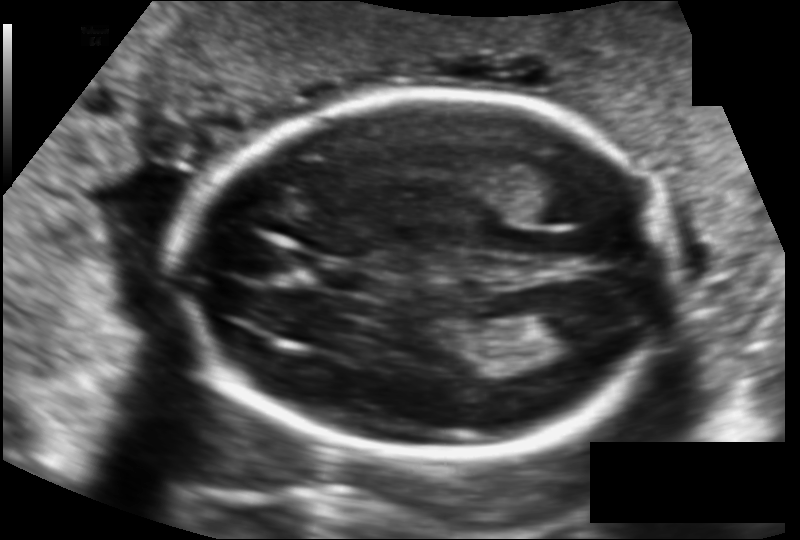
Fetal head ultrasound. Image width: 98.9 mm. Locate the lateral ventricle.

Lateral ventricle: [530,302,604,354]